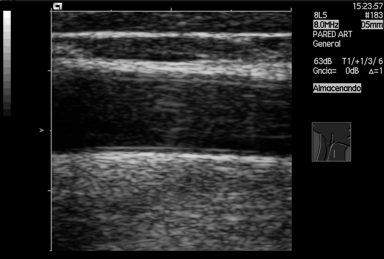
This is a 2D ultrasound frame. Does it show fetal abdomen, fetal brain, fetal femur, fetal thorax, maternal cervix, or other? If it's fetal brain and one of the three standard brain planes (trans-thalamic, trans-cerebellum, trans-ventricular), name which.

Other